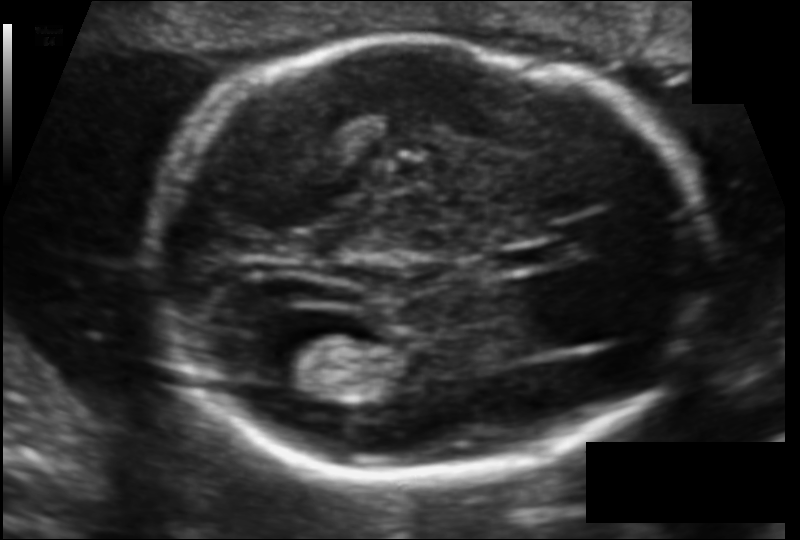
What is the fetal head circumference? Image width is 84.9 mm.

171.0 mm